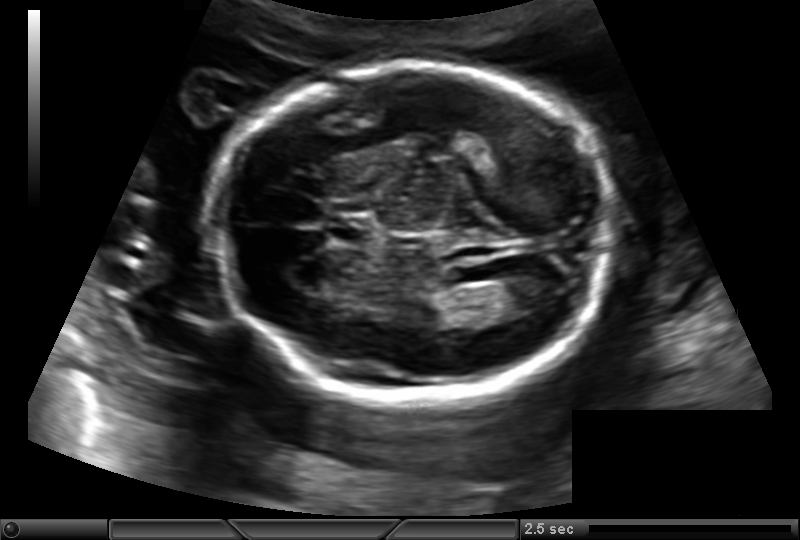
Fetal head ultrasound. Image width: 116.2 mm. Where is the cavum septum pellucidum?

CSP bounding box: [327,216,376,246]